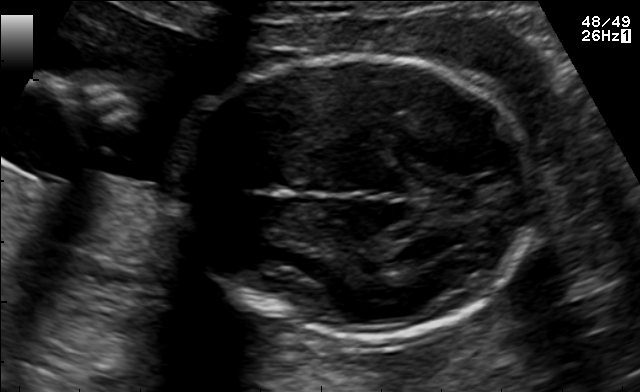
Fetal brain, trans-thalamic plane. Give [x1,y1,x2,y2] bounding boxes for each visible structure among: fetal head, CSP, LV.

Head: [182,56,537,340]